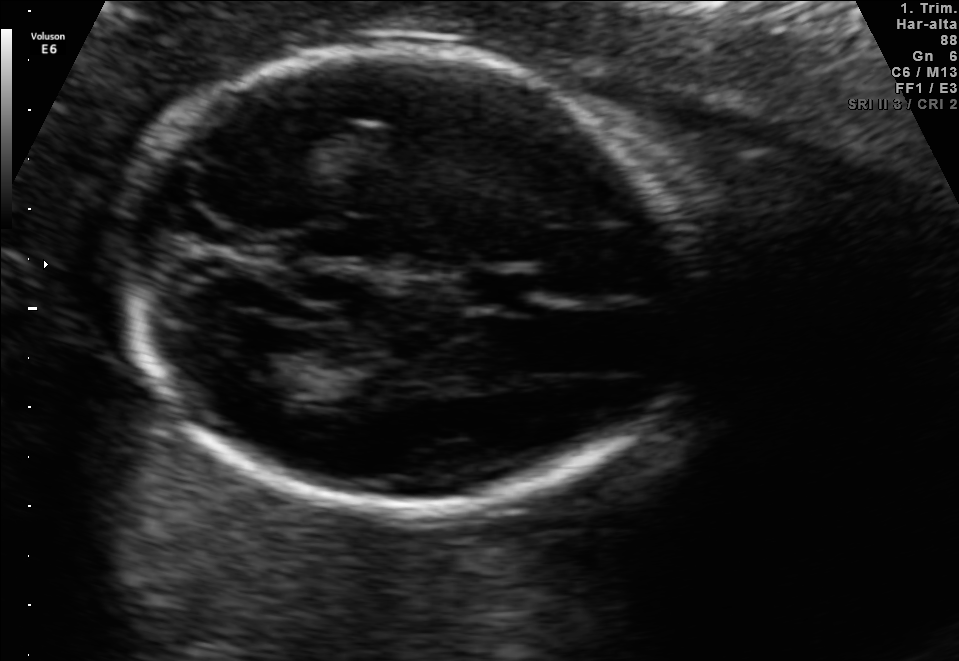
Fetal brain, trans-thalamic plane. Where is the fetal head?

Head bounding box: [111,47,702,512]